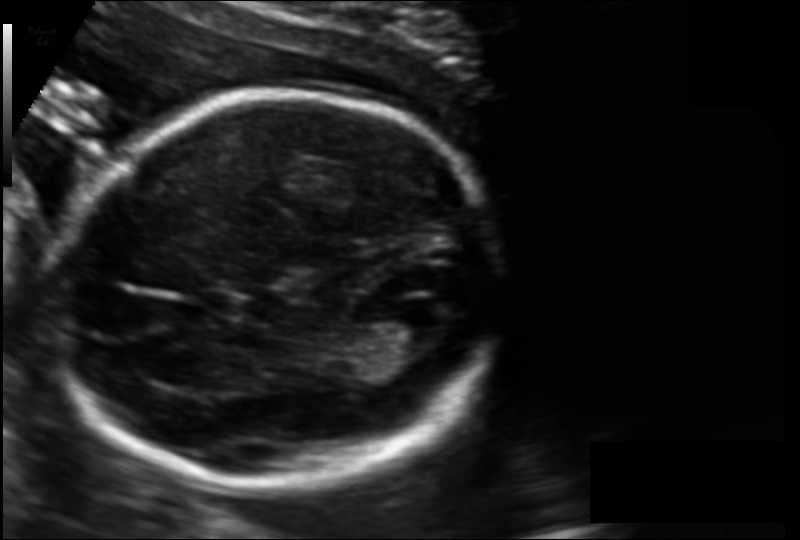
Fetal head ultrasound. Image width: 102.4 mm. Where is the fetal head?

Head bounding box: [60,91,498,488]